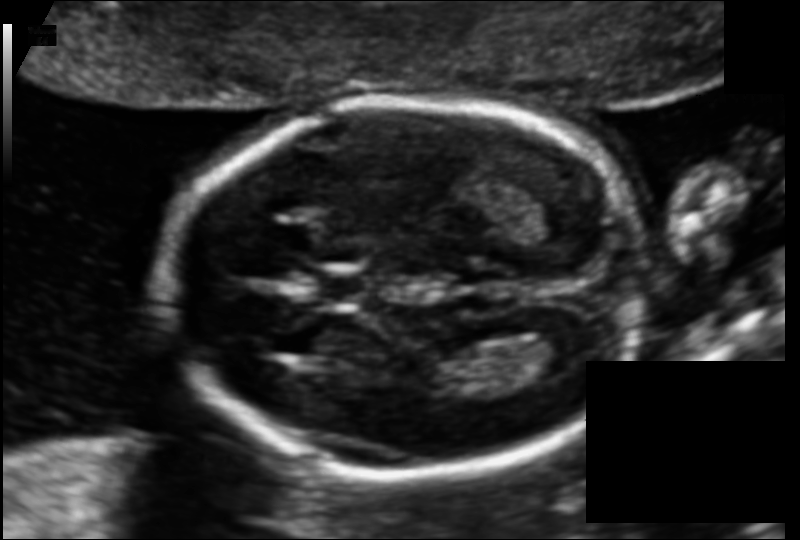
From this fetal ultrasound, estimate the head circumference (image width 87.9 mm).

Head circumference: 154.4 mm.